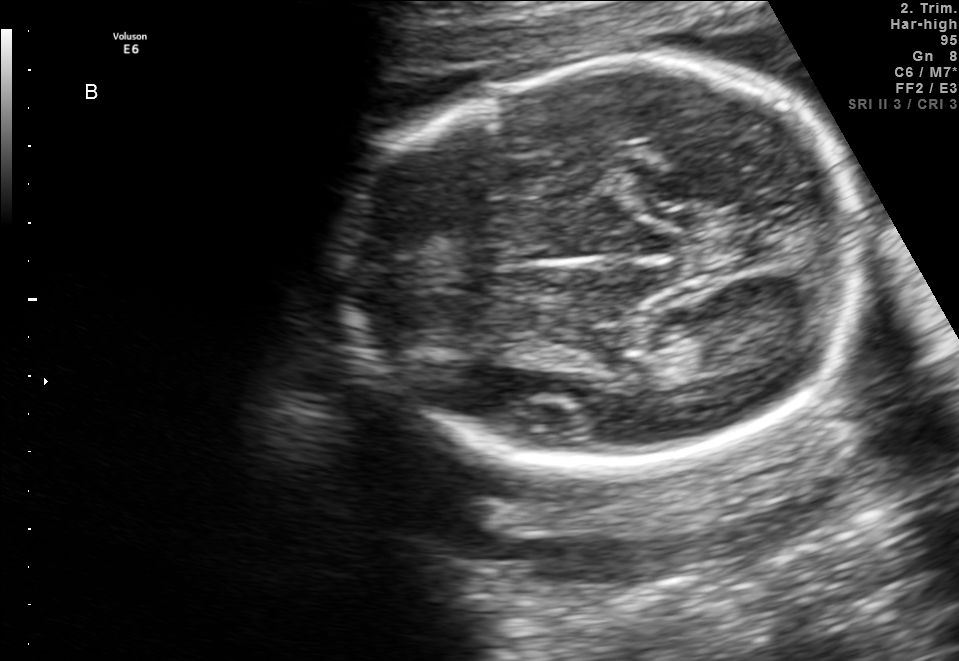
Fetal brain, trans-thalamic plane. Locate the lateral ventricle.

Lateral ventricle: [651,308,757,383]